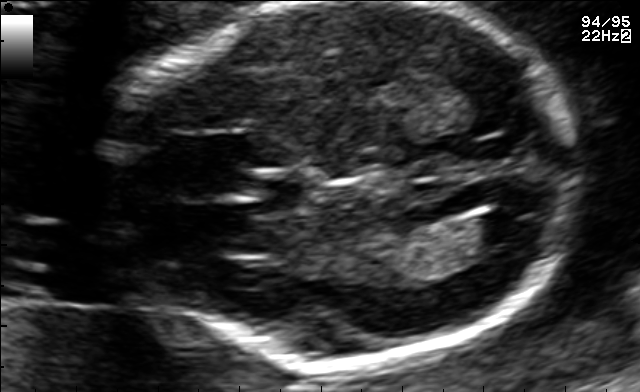
In this fetal brain, trans-ventricular plane, give the bounding box of the fetal head.

[93,2,599,374]